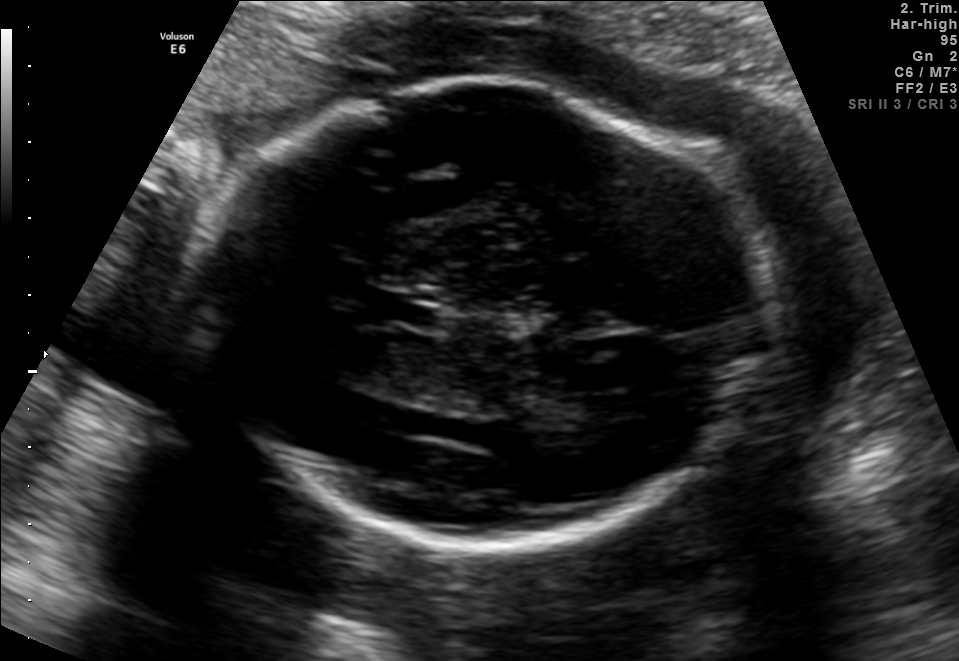
Fetal brain, trans-thalamic plane. Locate the fetal head and, if visible, the cavum septum pellucidum (CSP) and lateral ventricle (LV). Give bounding boxes as [x1,y1,x2,y2].

Head: [185,85,776,556]
CSP: [370,289,441,328]
Lateral ventricle: [559,392,612,429]